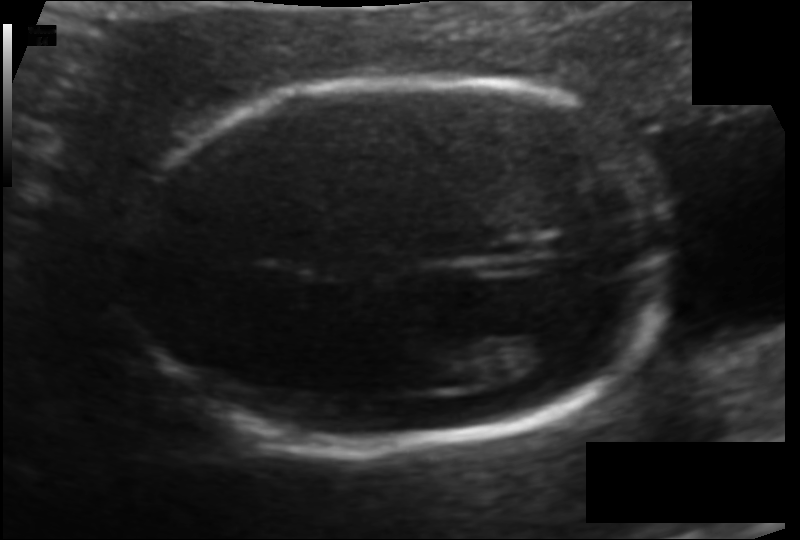
Estimate the fetal head circumference from this 2D ultrasound. Image width: 83.8 mm.

Head circumference: 156.6 mm.